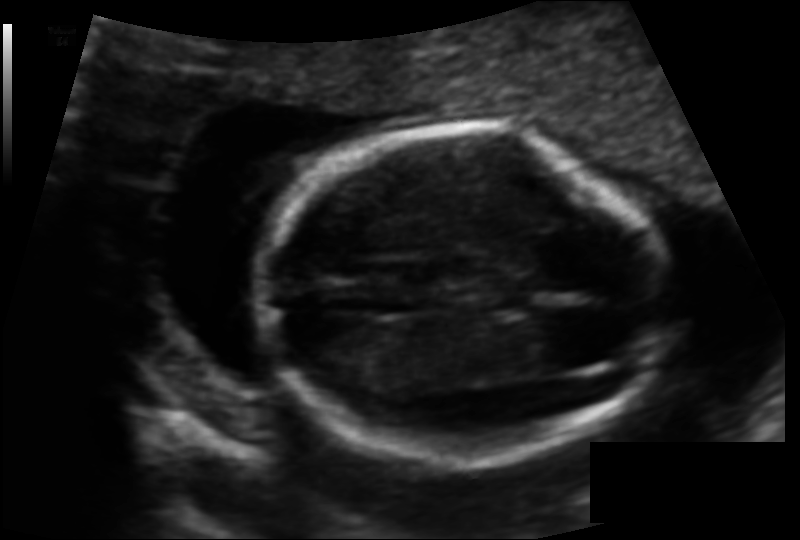
From this fetal ultrasound, estimate the head circumference (image width 81.7 mm).

Head circumference: 123.5 mm.